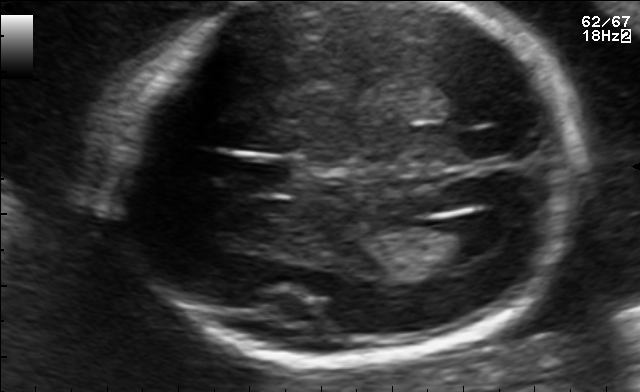
Fetal brain, trans-ventricular plane. Locate the cavum septum pellucidum.

CSP: [226,160,293,189]